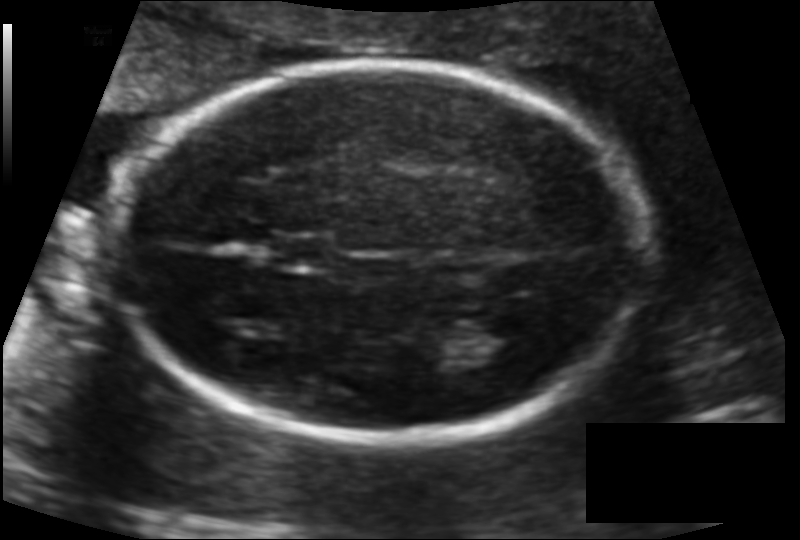
Fetal head ultrasound. Image width: 91.7 mm. Where is the cavum septum pellucidum?

CSP bounding box: [275,234,334,270]